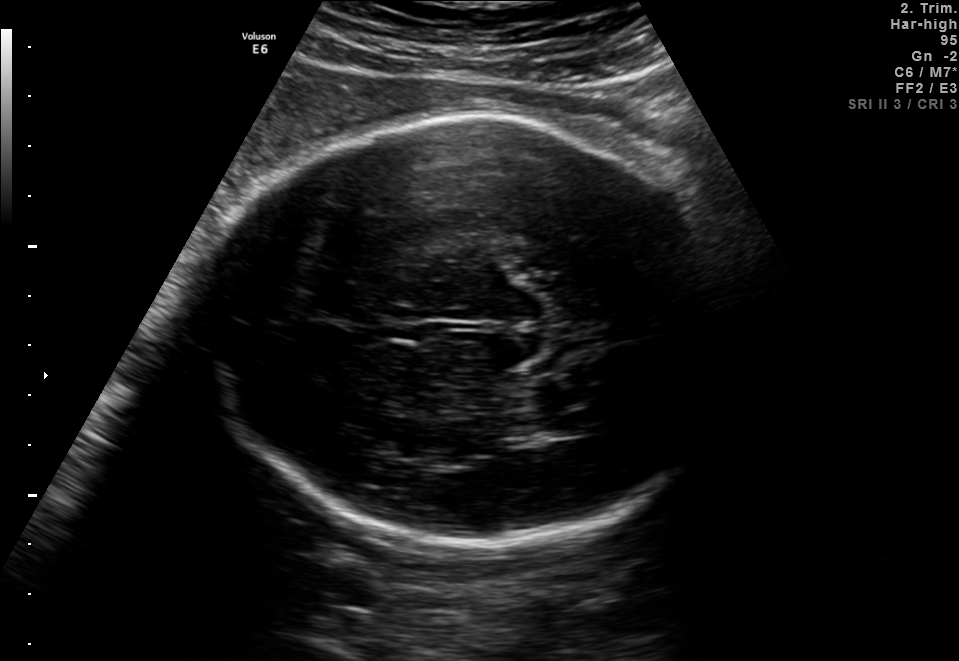
Fetal brain, trans-thalamic plane. Locate the fetal head.

Head: [203,115,738,546]